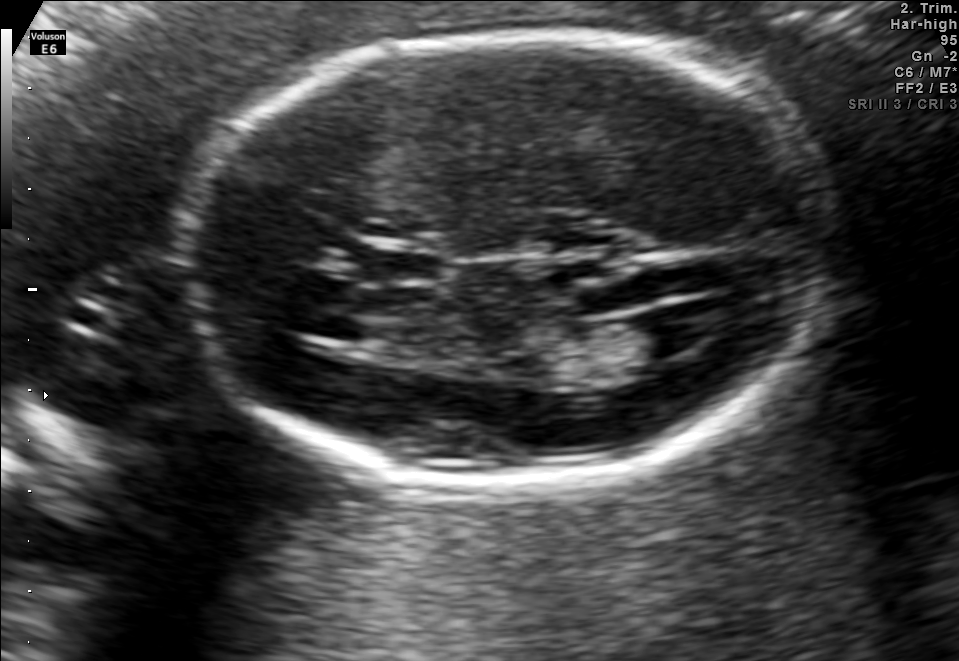
Fetal brain, trans-ventricular plane. Locate the fetal head.

Head: [166,25,843,494]